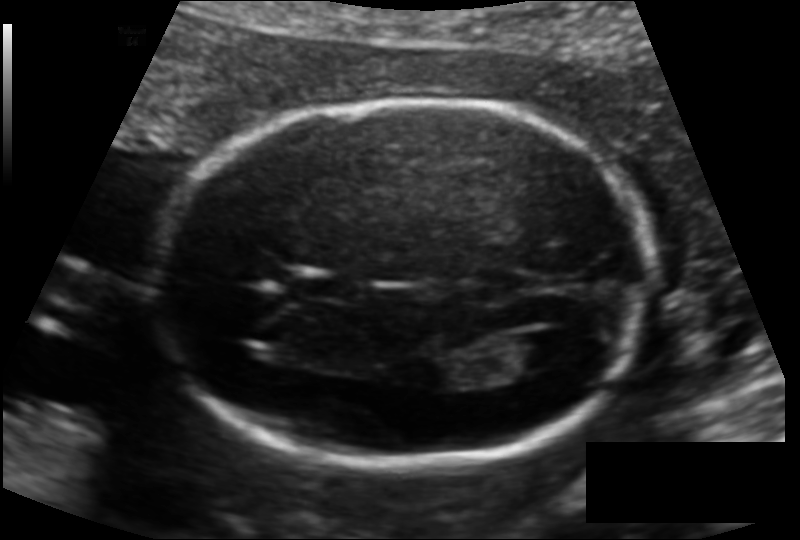
In this fetal head ultrasound, give the bounding box of the fetal head. Image width: 102.6 mm.

[155,99,650,466]